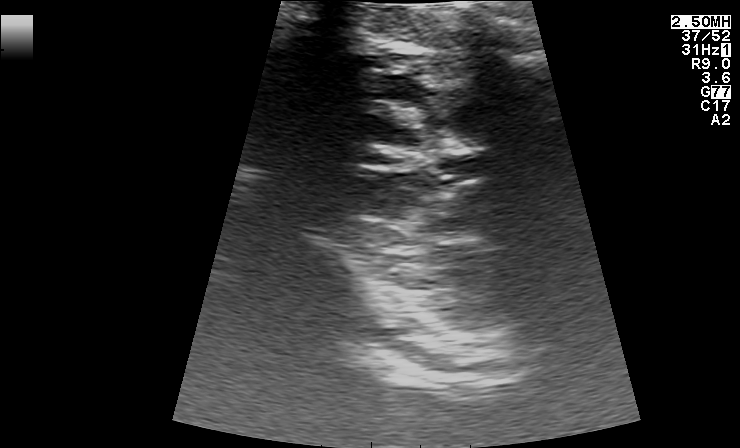
This is a 2D ultrasound frame. Does it show fetal abdomen, fetal brain, fetal femur, fetal thorax, maternal cervix, or other? If it's fetal brain and one of the three standard brain planes (trans-thalamic, trans-cerebellum, trans-ventricular), name which.

Other